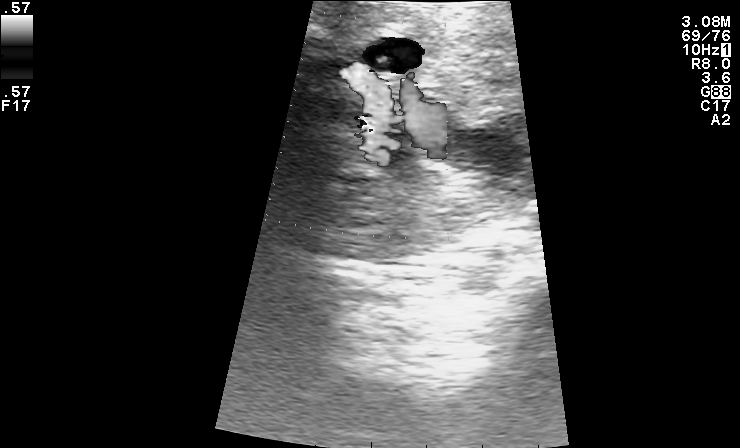
Identify the standard plane in this ultrasound image: fetal abdomen, fetal brain, fetal femur, fetal thorax, maternal cervix, or other. If it's fetal brain and one of the three standard brain planes (trans-thalamic, trans-cerebellum, trans-ventricular), name which.

Other